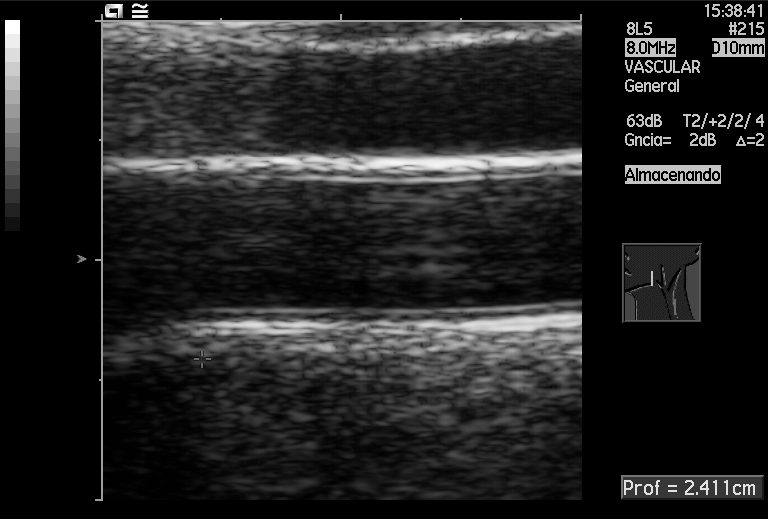
Identify the standard plane in this ultrasound image: fetal abdomen, fetal brain, fetal femur, fetal thorax, maternal cervix, or other. If it's fetal brain and one of the three standard brain planes (trans-thalamic, trans-cerebellum, trans-ventricular), name which.

Other